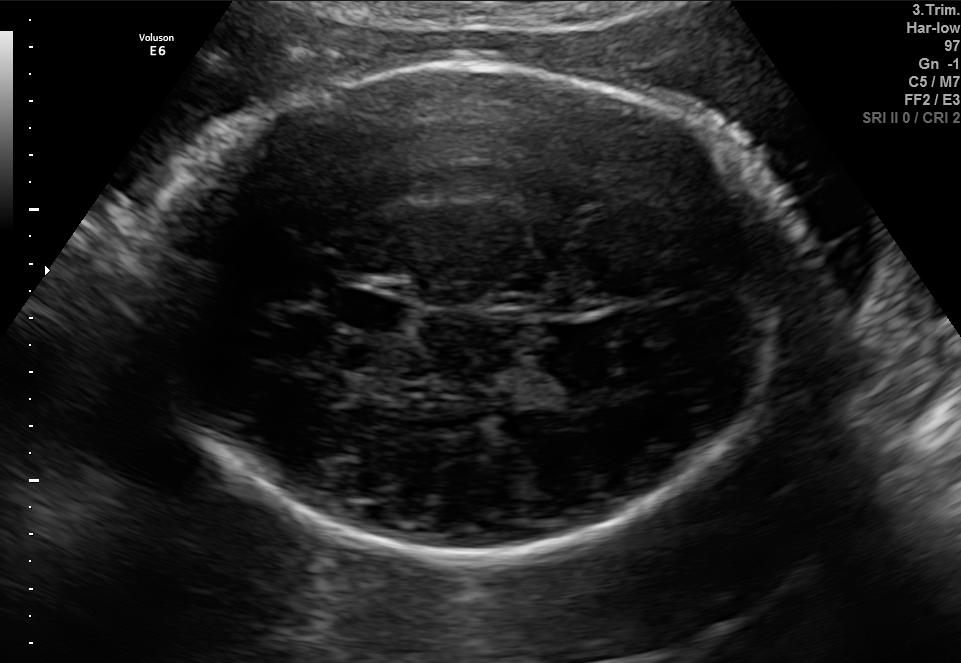
In this fetal brain, trans-thalamic plane, give the bounding box of the fetal head.

[145,60,788,559]